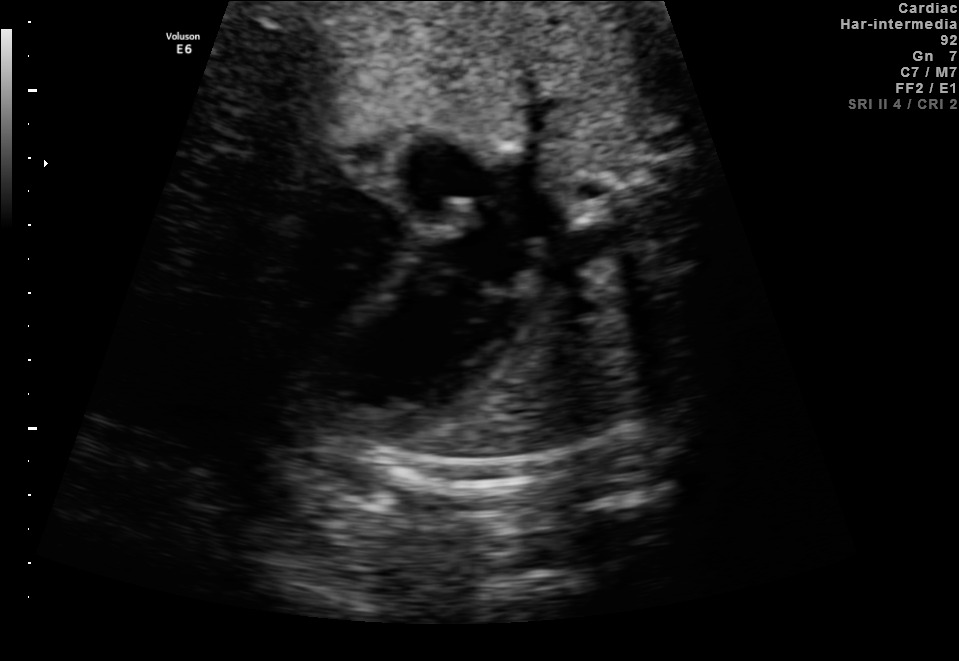
Which standard ultrasound plane is shown: fetal abdomen, fetal brain, fetal femur, fetal thorax, maternal cervix, or other? If it's fetal brain and one of the three standard brain planes (trans-thalamic, trans-cerebellum, trans-ventricular), name which.

Fetal thorax